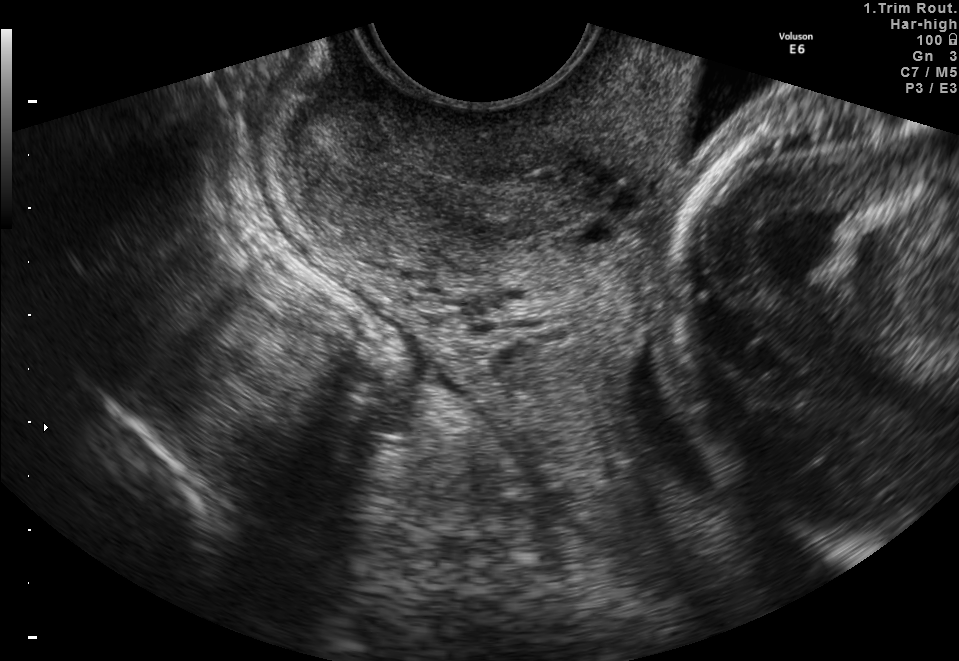
Identify the standard plane in this ultrasound image: fetal abdomen, fetal brain, fetal femur, fetal thorax, maternal cervix, or other. If it's fetal brain and one of the three standard brain planes (trans-thalamic, trans-cerebellum, trans-ventricular), name which.

Maternal cervix